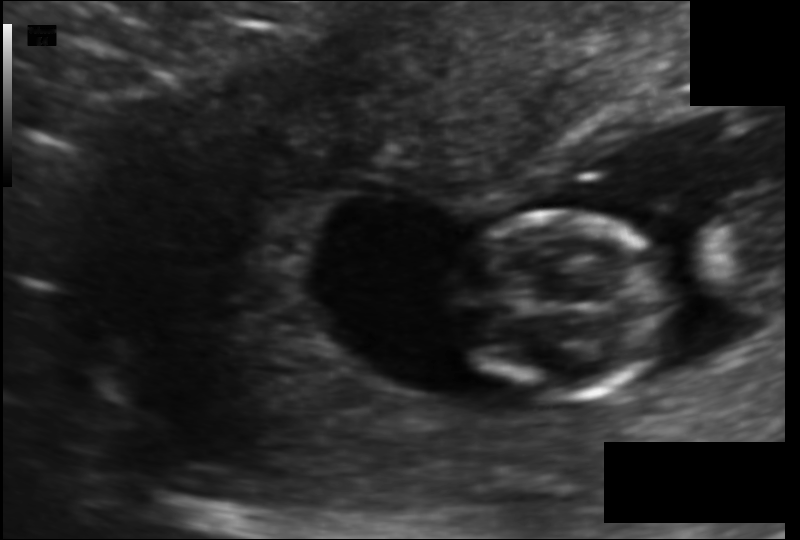
Fetal head ultrasound. Image width: 82.9 mm. Locate the fetal head.

Head: [450,212,670,400]